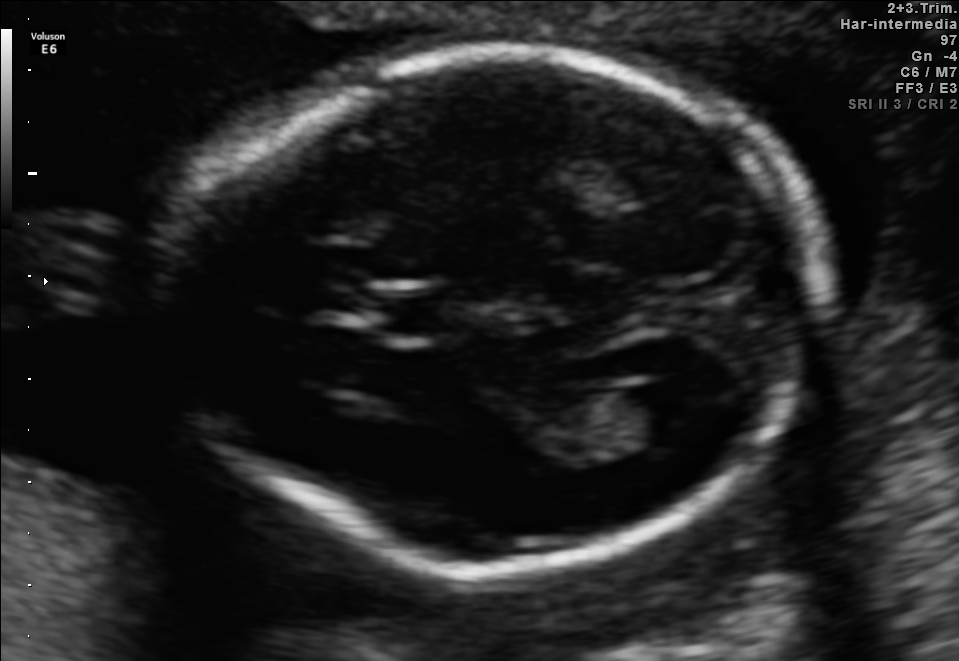
Fetal brain, trans-ventricular plane. Locate the fetal head and, if visible, the cavum septum pellucidum (CSP) and lateral ventricle (LV). Give bounding boxes as [x1,y1,x2,y2].

Head: [149,37,840,588]
CSP: [363,297,442,336]
Lateral ventricle: [631,366,722,440]